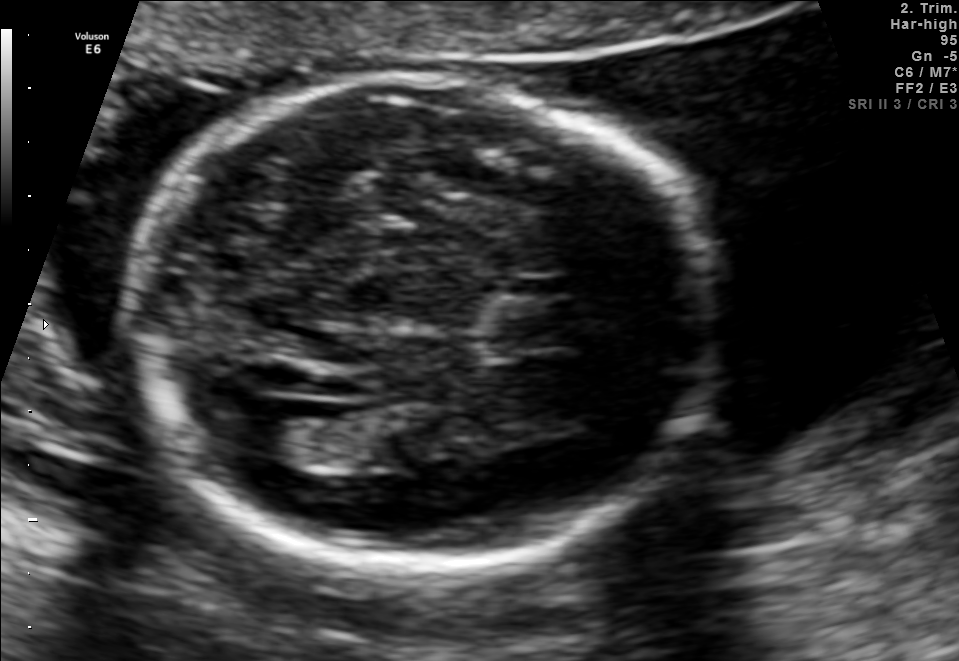
Fetal brain, trans-ventricular plane. Where is the lateral ventricle?

Lateral ventricle bounding box: [216,388,327,463]